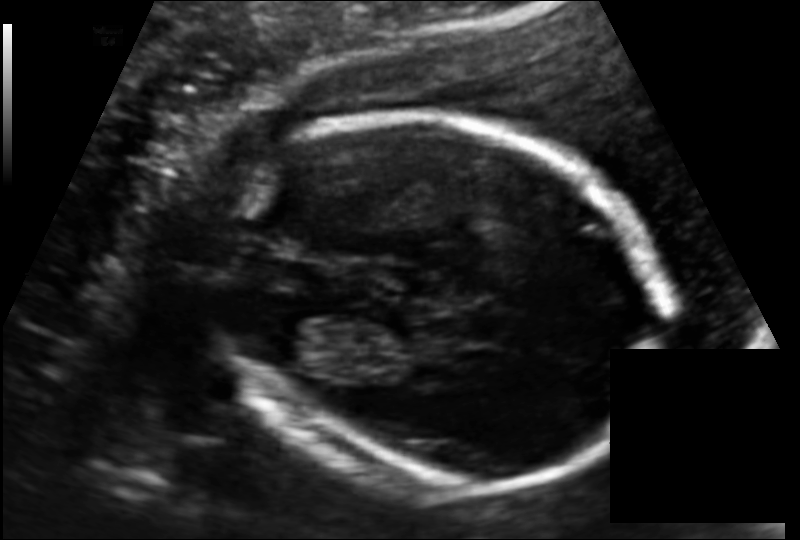
Fetal head ultrasound. Image width: 103.9 mm. Locate the fetal head and, if visible, the cavum septum pellucidum (CSP) and lateral ventricle (LV). Give bounding boxes as [x1,y1,x2,y2].

Head: [209,114,667,492]